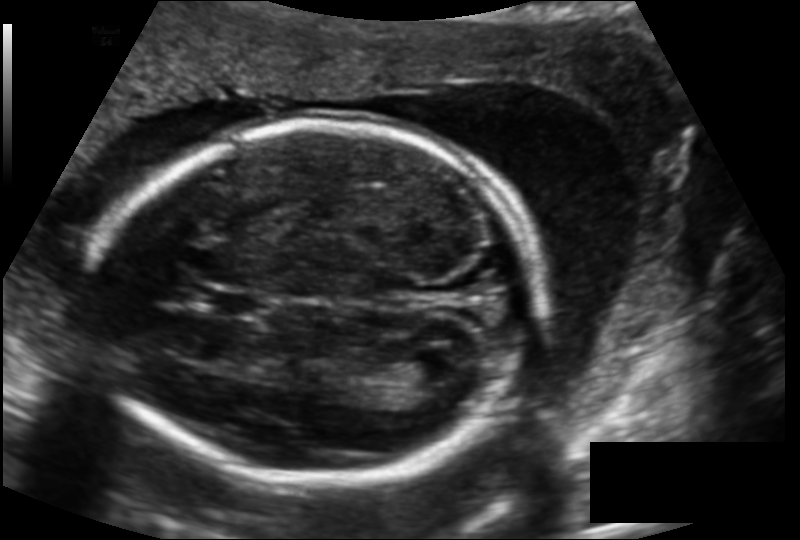
Measure the fetal head circumference shown in this ultrasound image. Image width: 114.6 mm.

Head circumference: 184.3 mm.